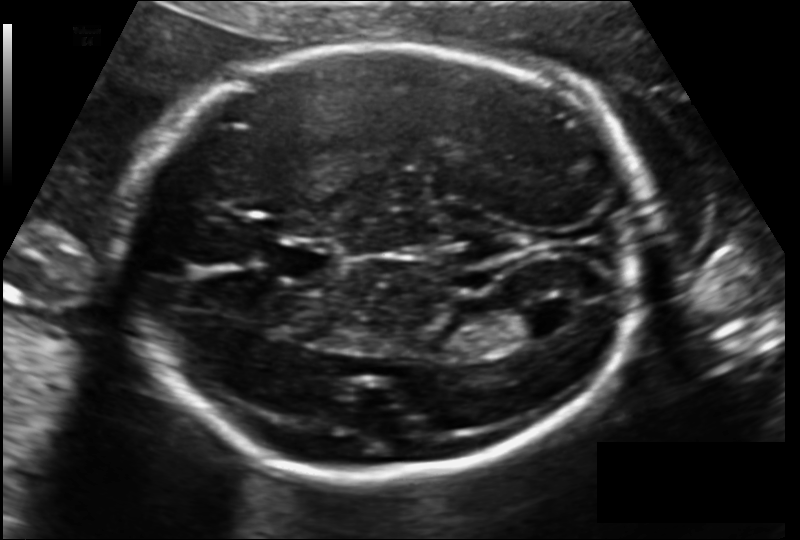
In this fetal head ultrasound, give the bounding box of the lateral ventricle. Image width: 118.5 mm.

[496,298,563,346]